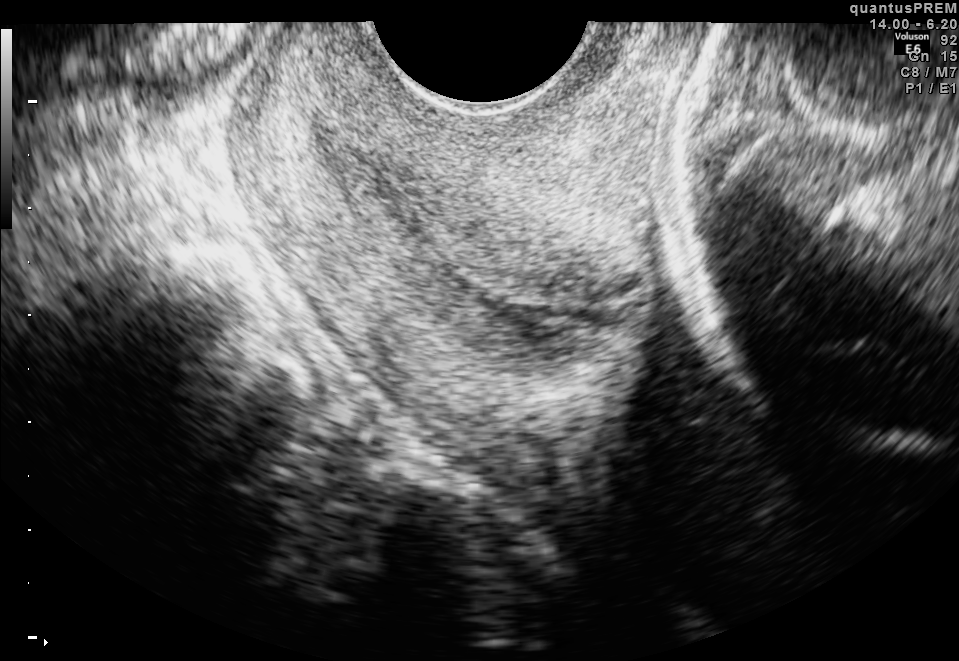
Which standard ultrasound plane is shown: fetal abdomen, fetal brain, fetal femur, fetal thorax, maternal cervix, or other? If it's fetal brain and one of the three standard brain planes (trans-thalamic, trans-cerebellum, trans-ventricular), name which.

Maternal cervix